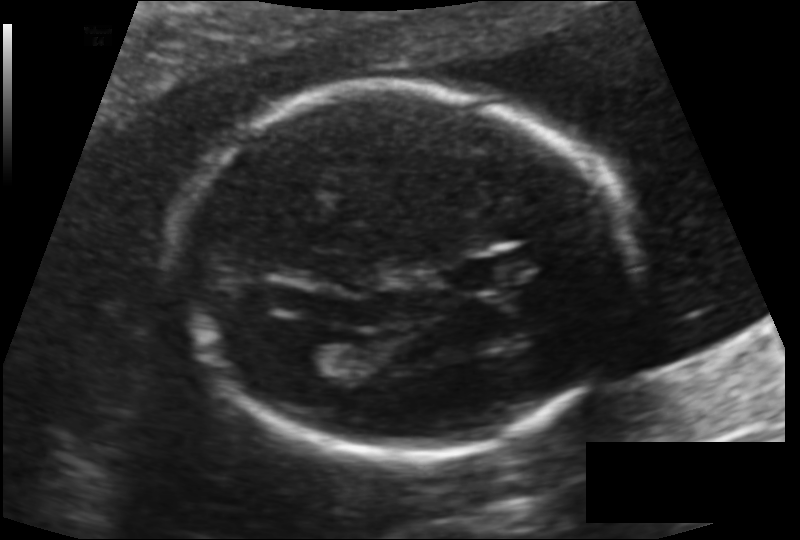
In this fetal head ultrasound, give the bounding box of the cavum septum pellucidum. Image width: 104.6 mm.

[445,252,521,297]